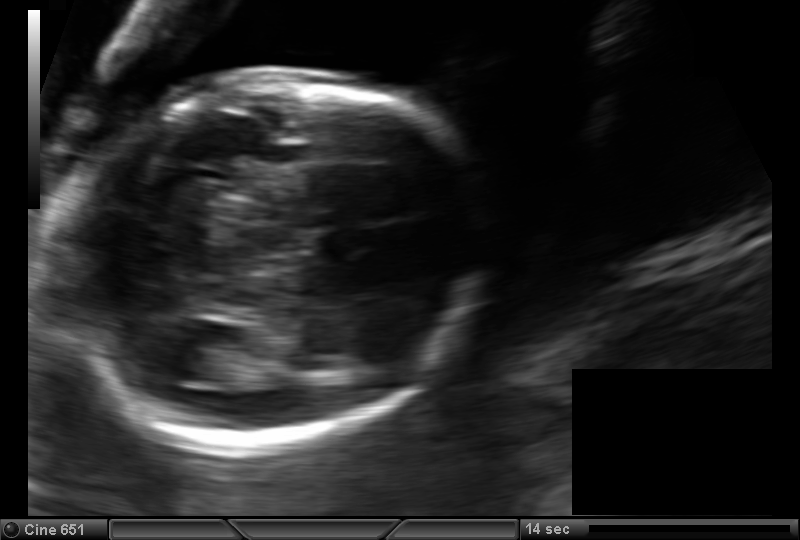
What is the fetal head circumference? Image width is 106.1 mm.

166.7 mm